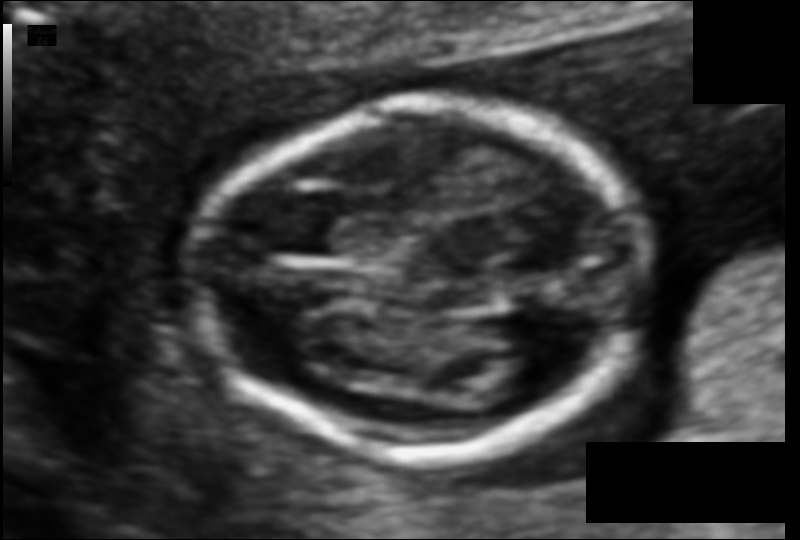
Measure the fetal head circumference shown in this ultrasound image. Image width: 61.5 mm.

Head circumference: 101.0 mm.